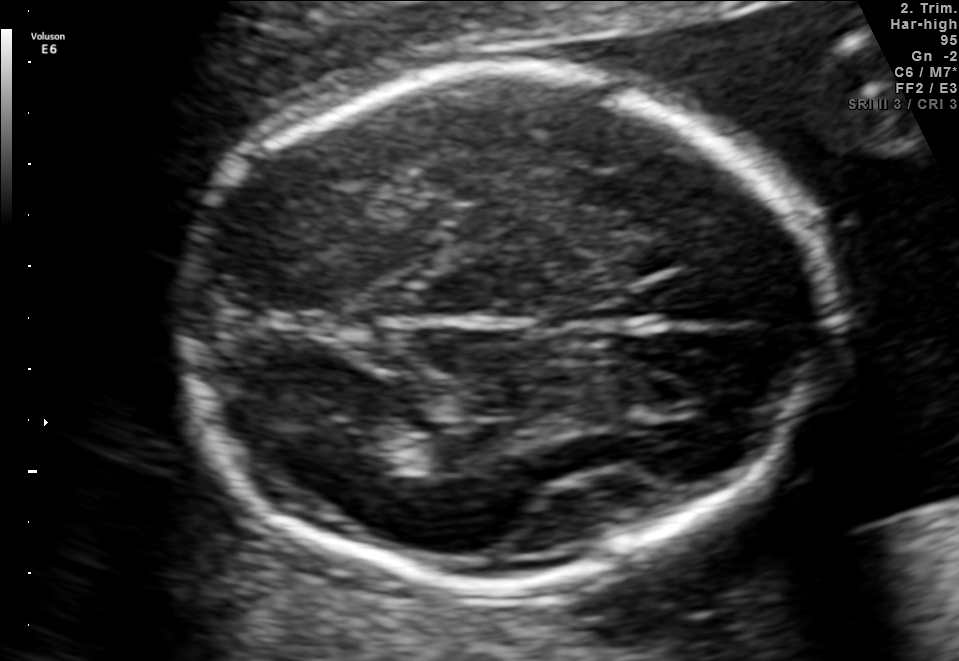
Fetal brain, trans-thalamic plane. Where is the fetal head?

Head bounding box: [177,71,828,582]